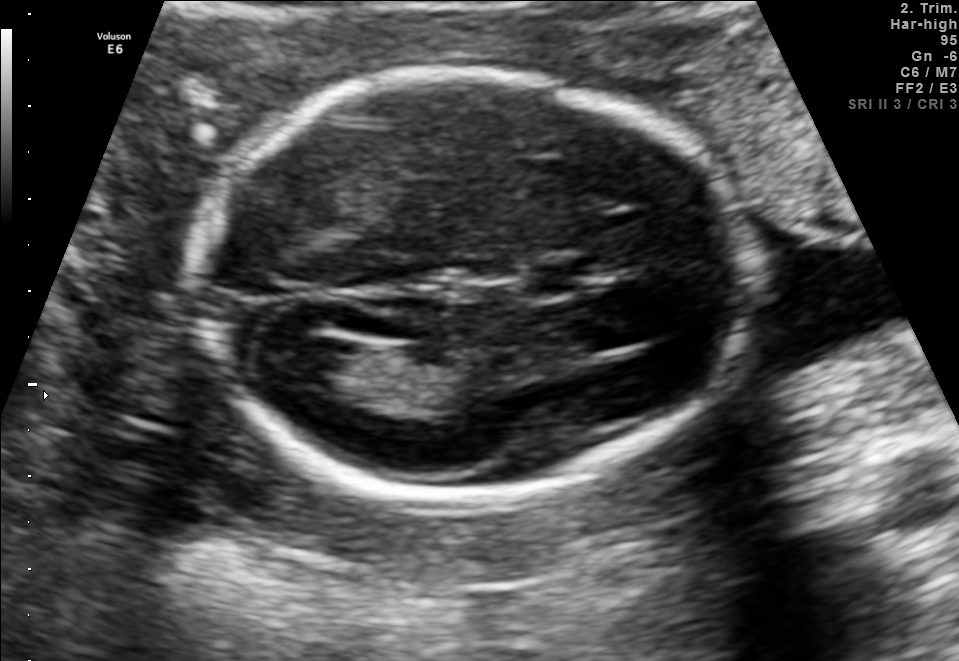
Fetal brain, trans-ventricular plane. Locate the cavum septum pellucidum.

CSP: [521,248,609,306]